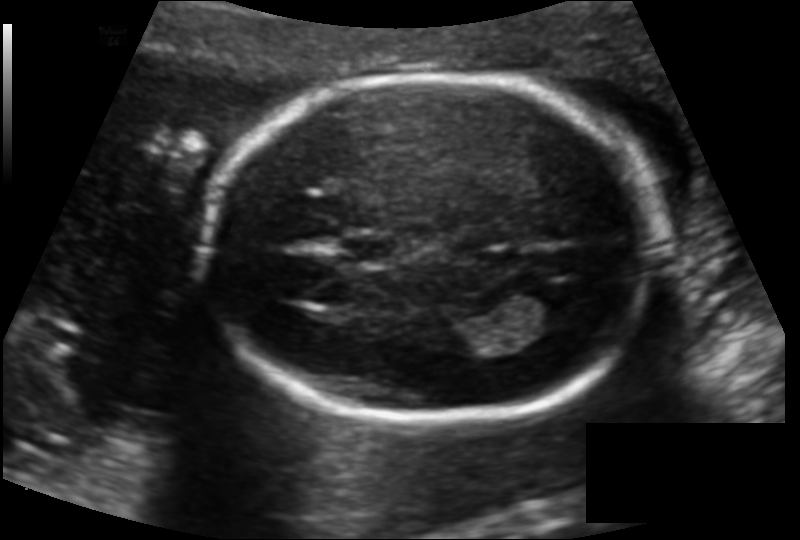
Fetal head ultrasound. Image width: 104.1 mm. Locate the lateral ventricle.

Lateral ventricle: [517,270,595,336]